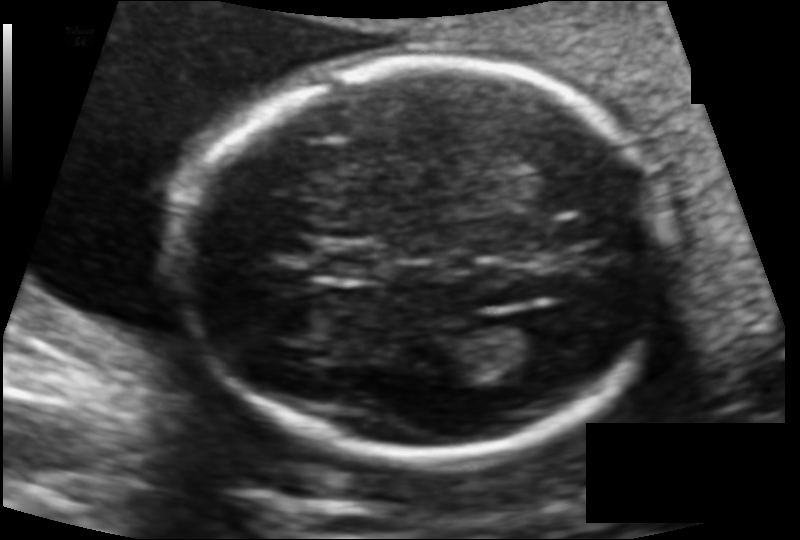
Measure the fetal head circumference shown in this ultrasound image. Image width: 91.4 mm.

Head circumference: 164.4 mm.